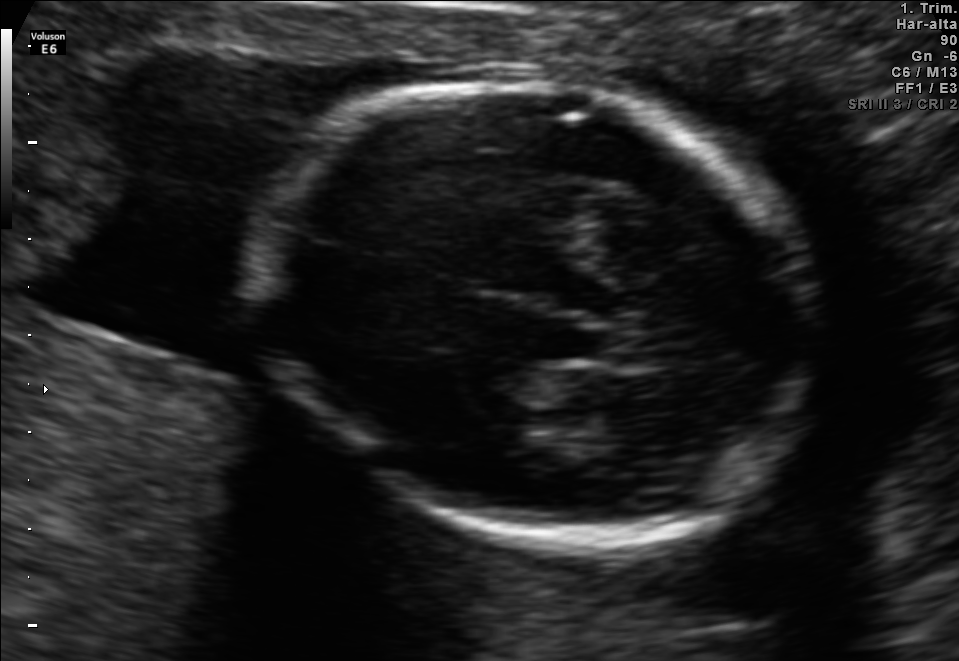
Fetal brain, trans-thalamic plane. Where is the fetal head?

Head bounding box: [252,79,817,532]